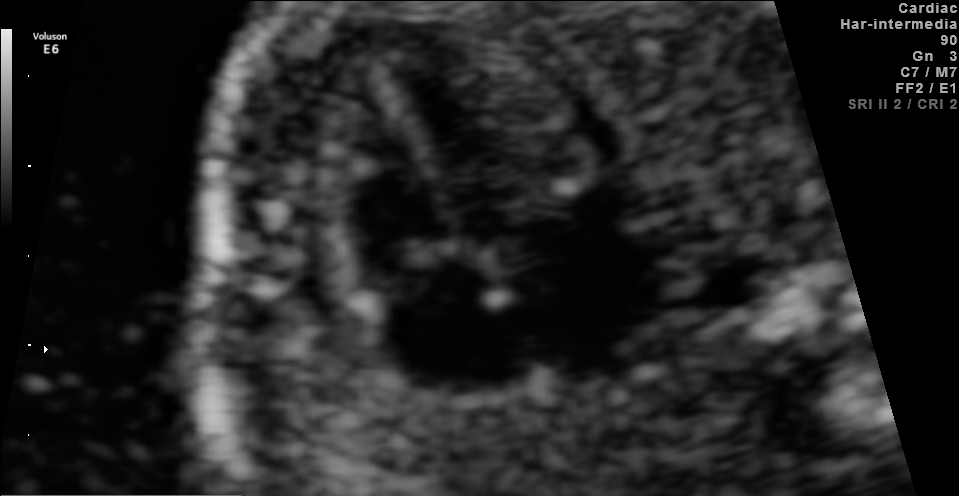
Classify this ultrasound image as one of these — fetal abdomen, fetal brain, fetal femur, fetal thorax, maternal cervix, or other. If it's fetal brain and one of the three standard brain planes (trans-thalamic, trans-cerebellum, trans-ventricular), name which.

Fetal thorax